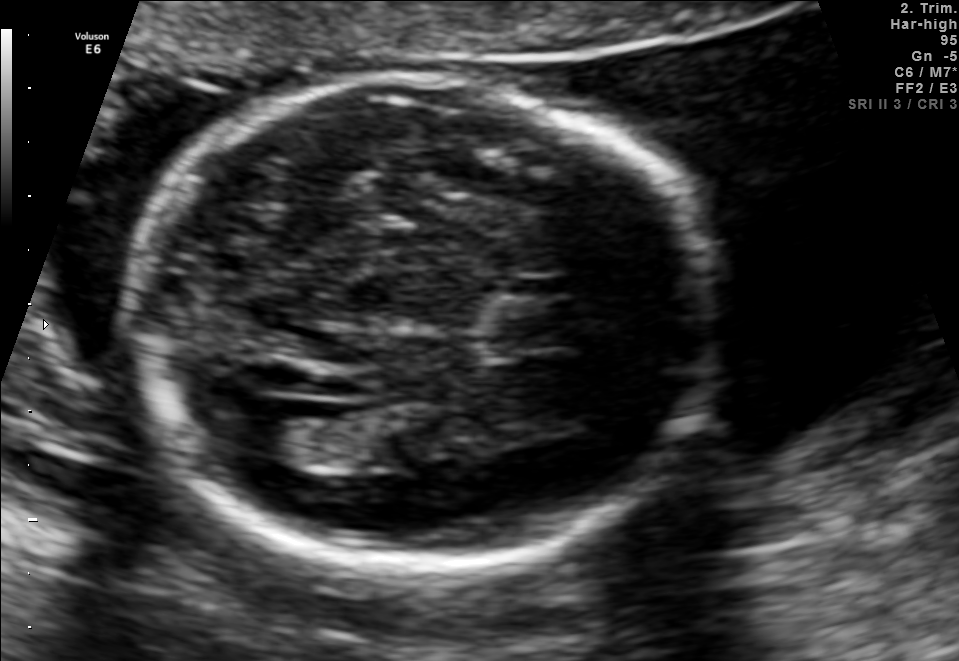
In this fetal brain, trans-ventricular plane, give bounding boxes for the head outline, cavum septum pellucidum (CSP), and lateral ventricle (LV), where visible.

Head: [117,80,724,579]
CSP: [470,297,583,352]
Lateral ventricle: [226,393,330,467]